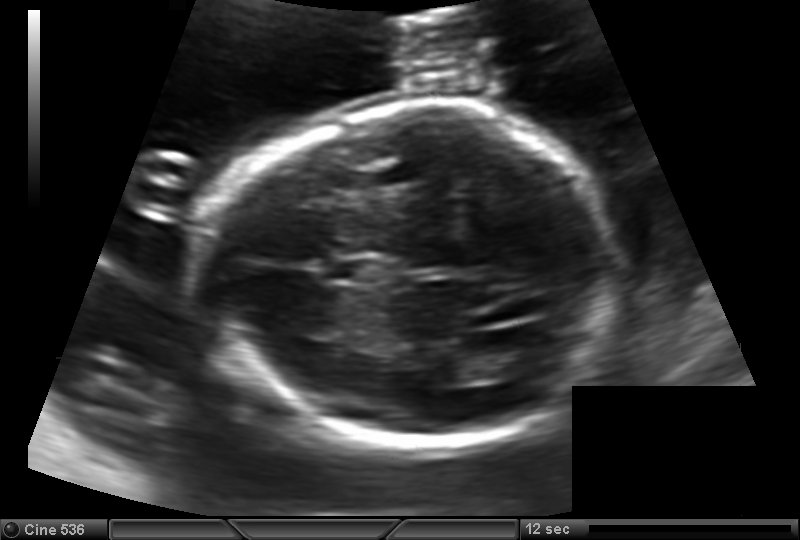
Measure the fetal head circumference shown in this ultrasound image. Image width: 115.2 mm.

Head circumference: 183.1 mm.